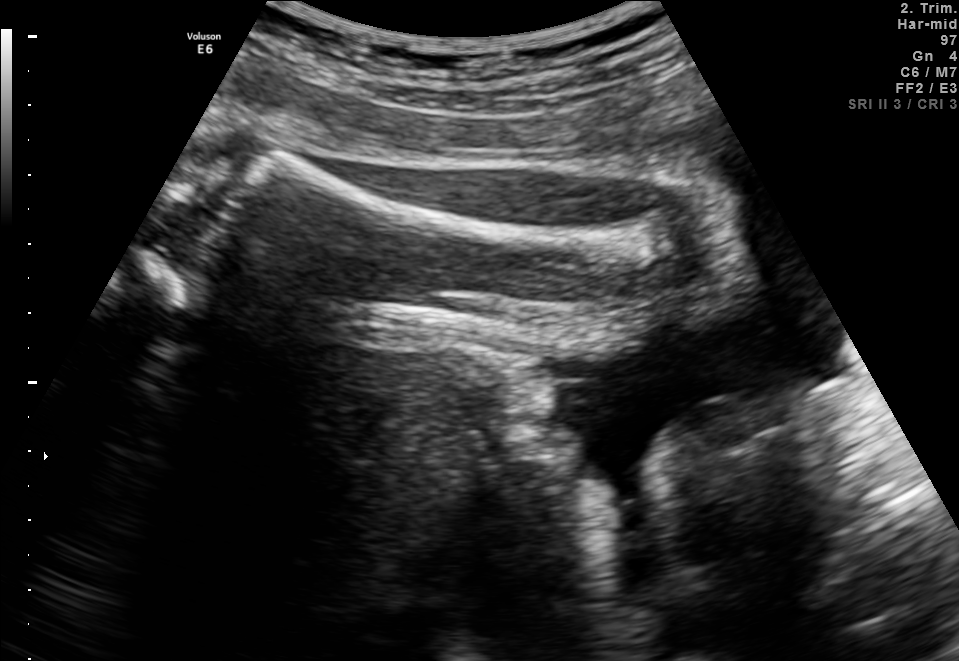
This is a 2D ultrasound frame. Does it show fetal abdomen, fetal brain, fetal femur, fetal thorax, maternal cervix, or other? If it's fetal brain and one of the three standard brain planes (trans-thalamic, trans-cerebellum, trans-ventricular), name which.

Fetal femur